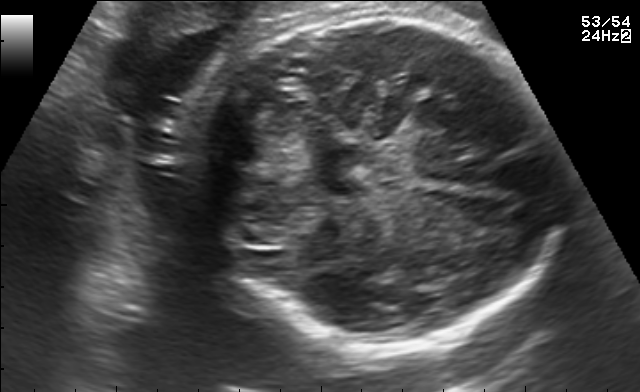
Which standard ultrasound plane is shown: fetal abdomen, fetal brain, fetal femur, fetal thorax, maternal cervix, or other? If it's fetal brain and one of the three standard brain planes (trans-thalamic, trans-cerebellum, trans-ventricular), name which.

Fetal brain (trans-cerebellum plane)